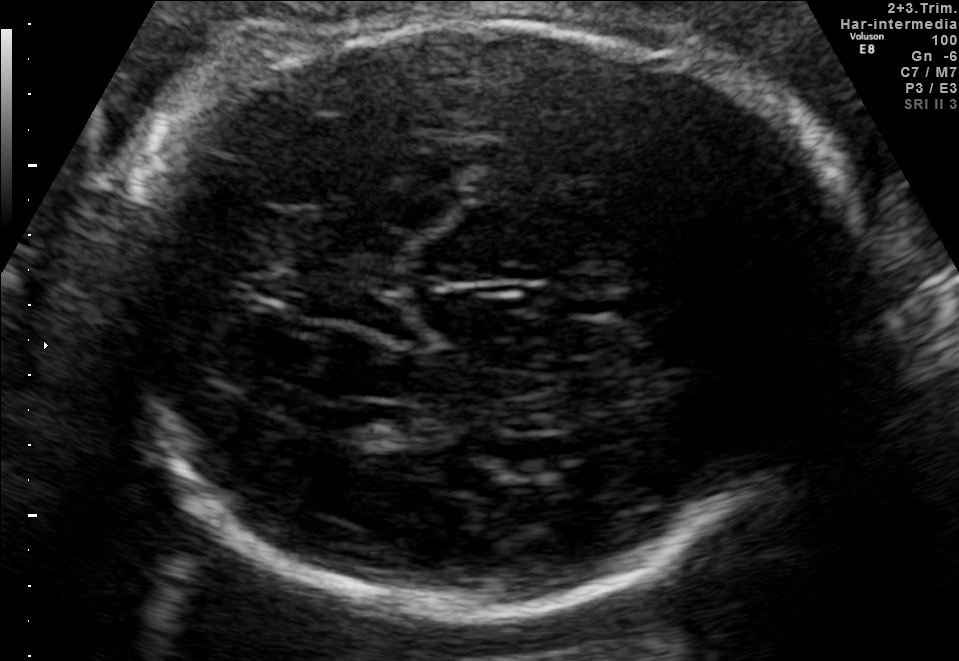
In this fetal brain, trans-thalamic plane, give the bounding box of the cavum septum pellucidum.

[560,293,626,319]